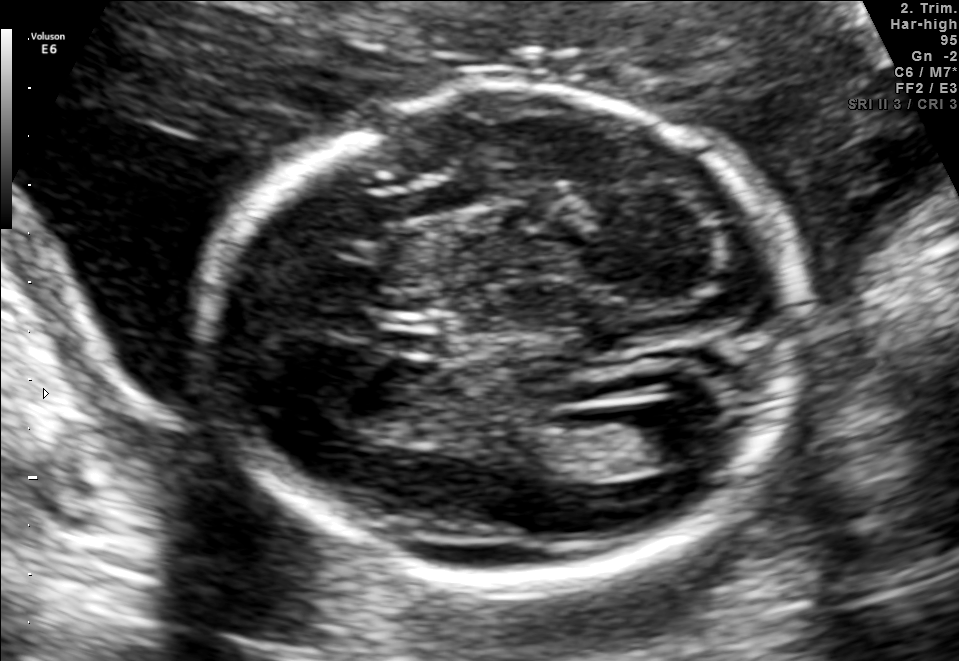
Identify the standard plane in this ultrasound image: fetal abdomen, fetal brain, fetal femur, fetal thorax, maternal cervix, or other. If it's fetal brain and one of the three standard brain planes (trans-thalamic, trans-cerebellum, trans-ventricular), name which.

Fetal brain (trans-ventricular plane)